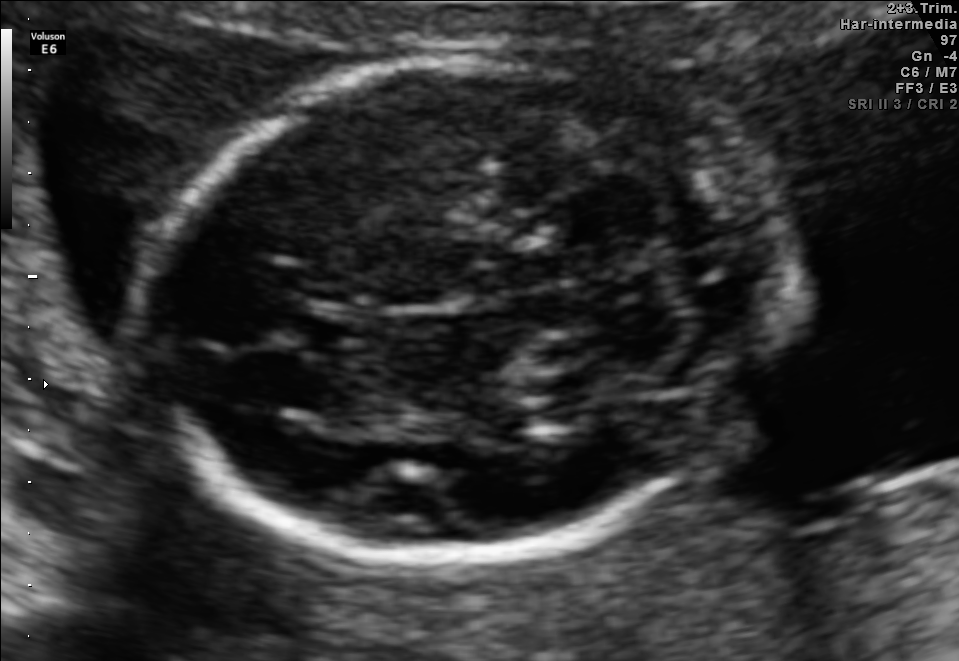
Fetal brain, trans-cerebellum plane. Locate the fetal head and, if visible, the cavum septum pellucidum (CSP) and lateral ventricle (LV). Give bounding boxes as [x1,y1,x2,y2].

Head: [160,55,739,572]
CSP: [284,304,374,365]